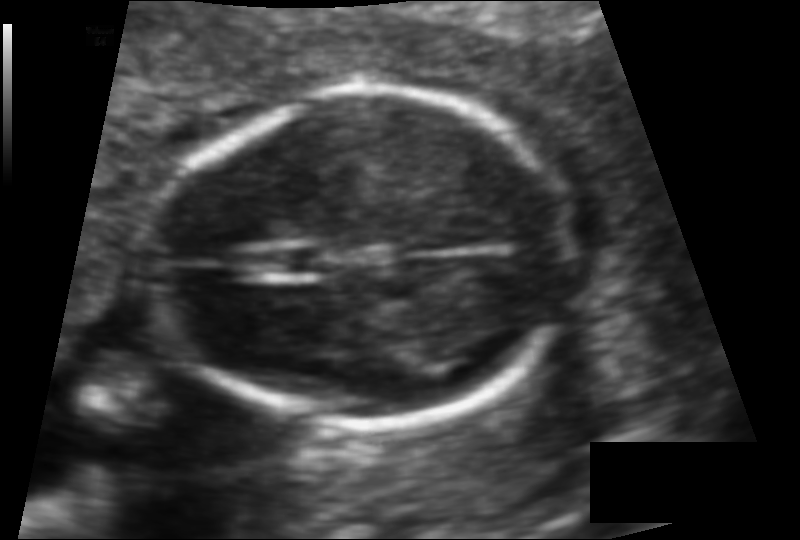
From this fetal ultrasound, estimate the head circumference (image width 75.5 mm).

Head circumference: 120.3 mm.